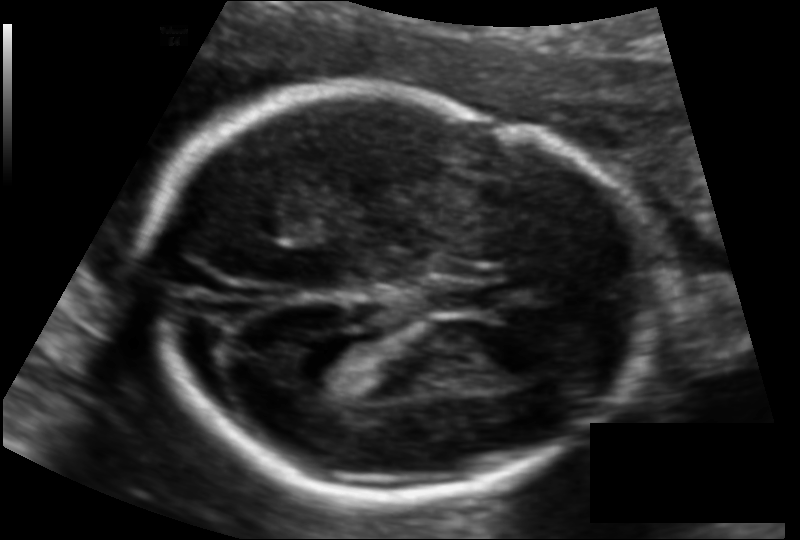
Fetal head ultrasound. Image width: 93.9 mm. Give [x1,y1,x2,y2] bounding boxes for each visible structure among: fetal head, CSP, LV.

Head: [136,94,642,495]
CSP: [429,278,500,315]
Lateral ventricle: [284,325,372,396]